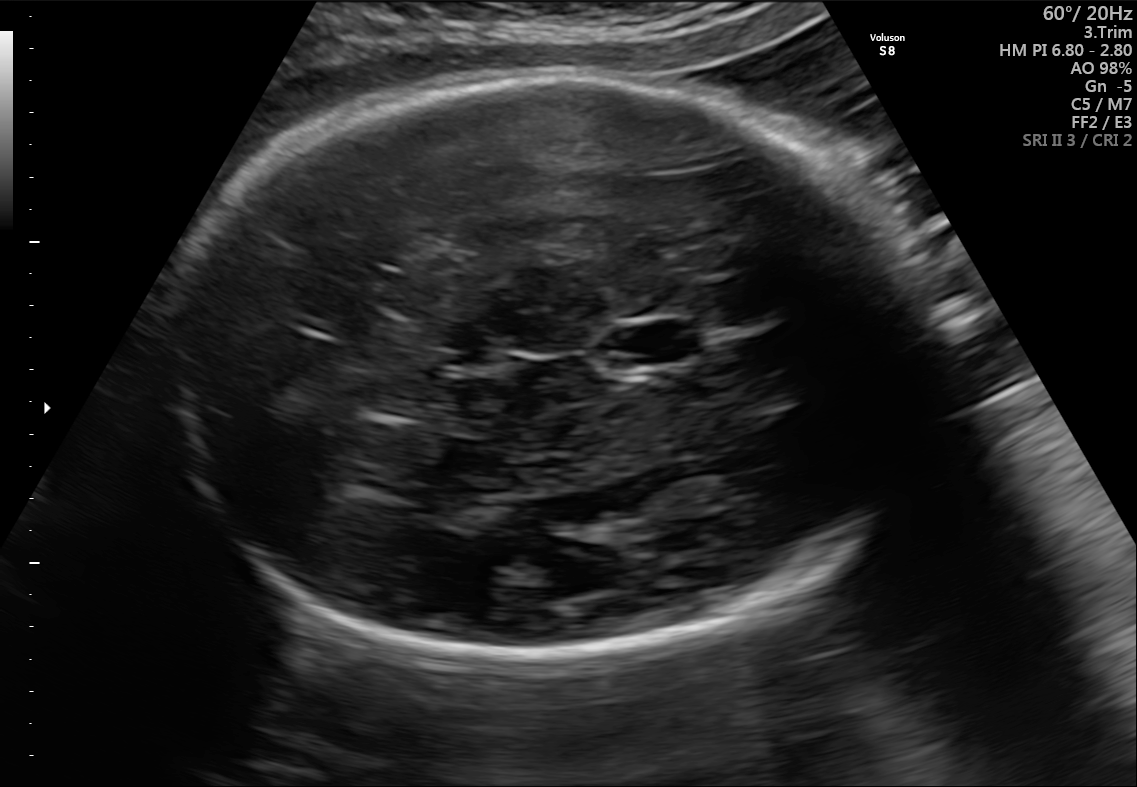
Fetal brain, trans-thalamic plane. Locate the cavum septum pellucidum.

CSP: [609,317,702,369]